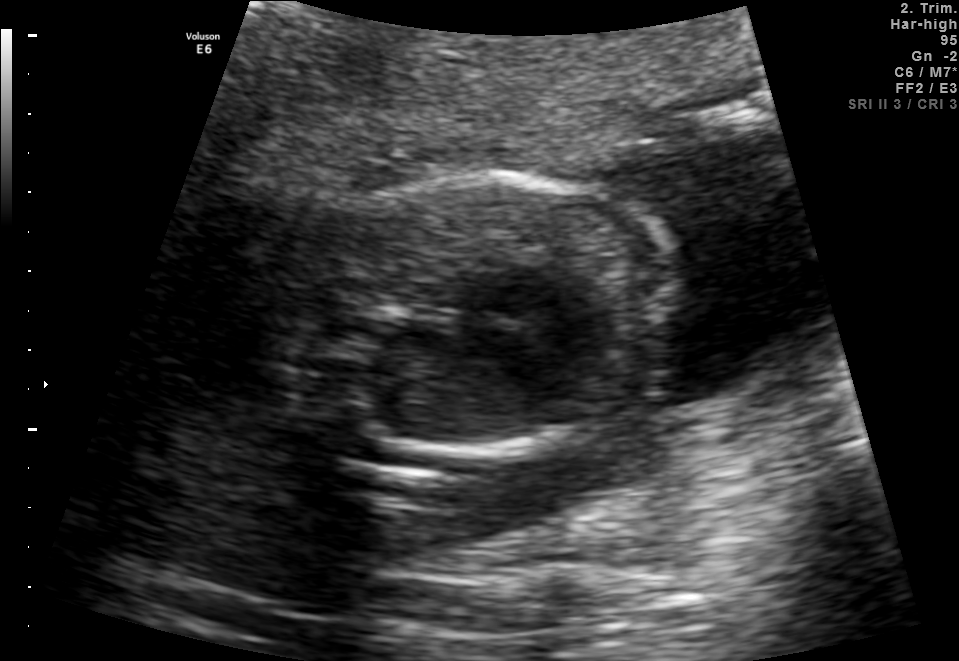
Classify this ultrasound image as one of these — fetal abdomen, fetal brain, fetal femur, fetal thorax, maternal cervix, or other. If it's fetal brain and one of the three standard brain planes (trans-thalamic, trans-cerebellum, trans-ventricular), name which.

Other